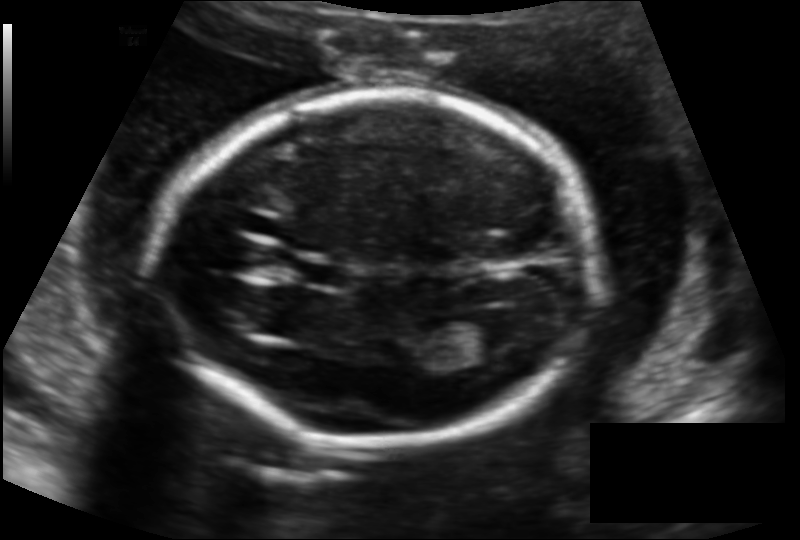
Fetal head ultrasound. Image width: 108.6 mm. Locate the fetal head.

Head: [160,91,595,444]